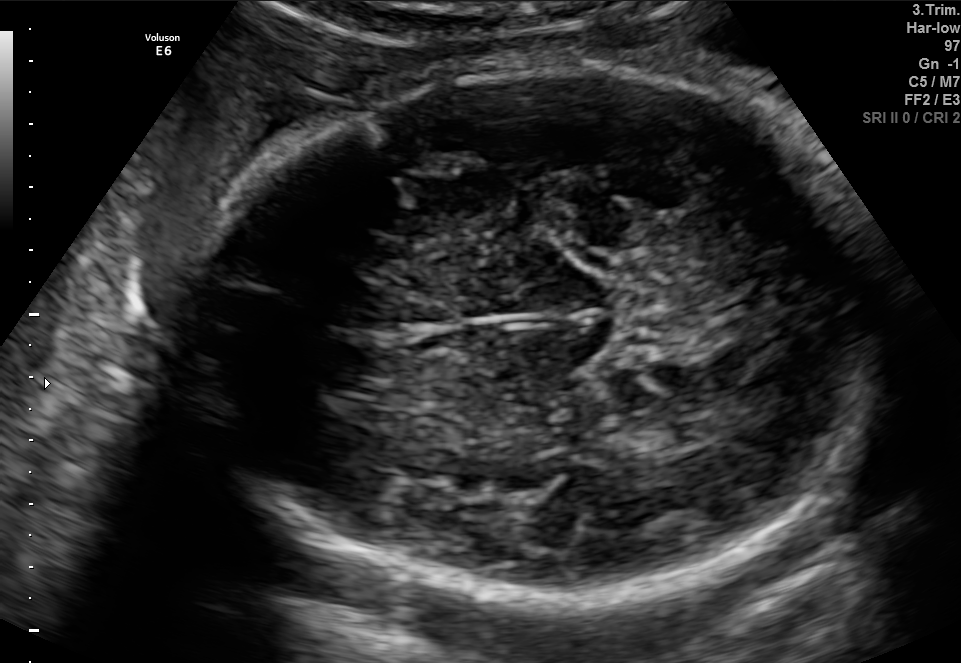
Fetal brain, trans-thalamic plane. Give [x1,y1,x2,y2] bounding boxes for each visible structure among: fetal head, CSP, LV.

Head: [182,60,875,597]